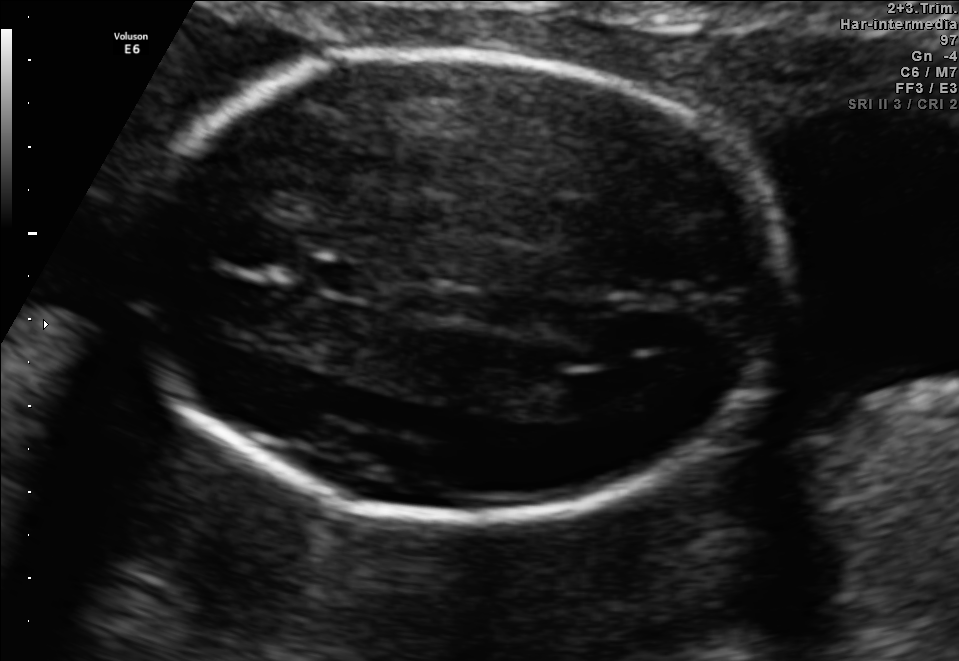
Fetal brain, trans-ventricular plane. Locate the fetal head and, if visible, the cavum septum pellucidum (CSP) and lateral ventricle (LV). Give bounding boxes as [x1,y1,x2,y2].

Head: [118,46,805,531]